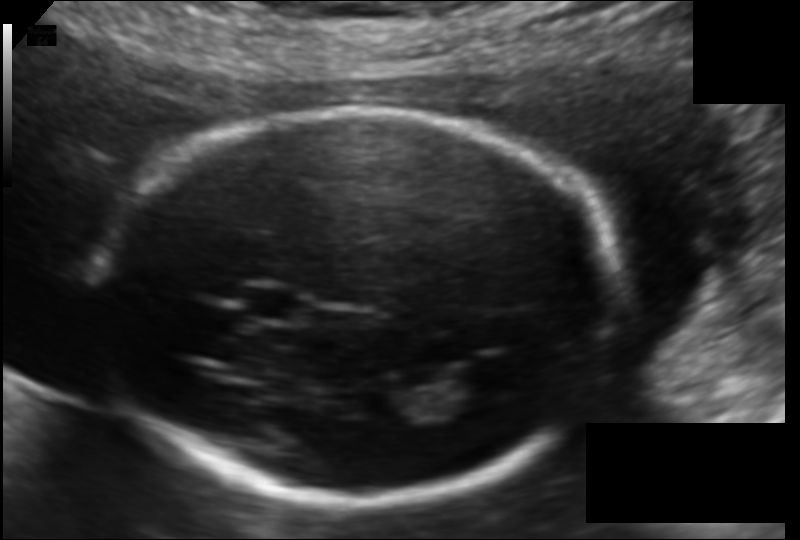
Fetal head ultrasound. Image width: 96.1 mm. Locate the fetal head and, if visible, the cavum septum pellucidum (CSP) and lateral ventricle (LV). Give bounding boxes as [x1,y1,x2,y2].

Head: [99,113,619,501]
CSP: [242,281,306,323]
Lateral ventricle: [448,353,517,404]